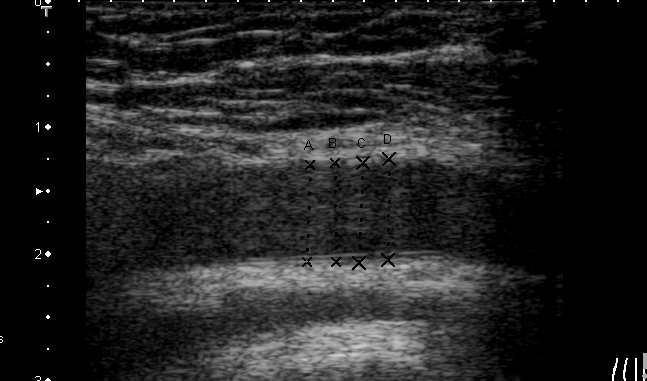
Identify the standard plane in this ultrasound image: fetal abdomen, fetal brain, fetal femur, fetal thorax, maternal cervix, or other. If it's fetal brain and one of the three standard brain planes (trans-thalamic, trans-cerebellum, trans-ventricular), name which.

Other